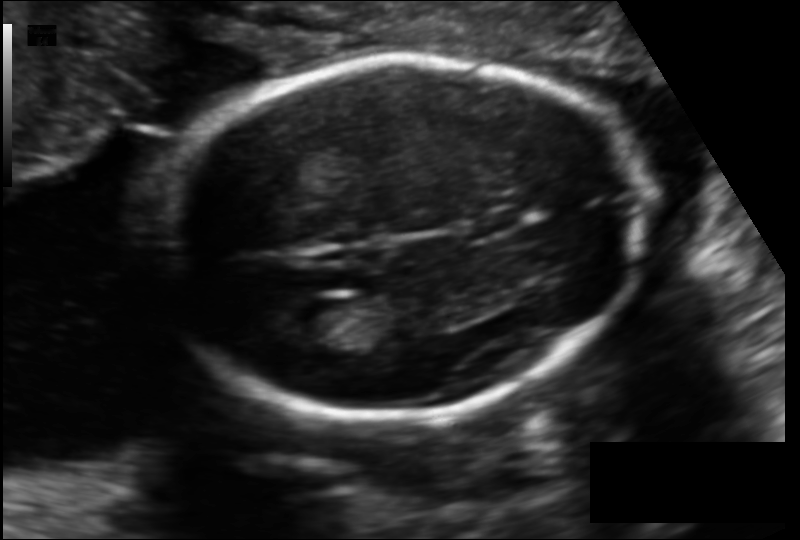
In this fetal head ultrasound, give the bounding box of the fetal head. Image width: 102.8 mm.

[161,56,642,417]